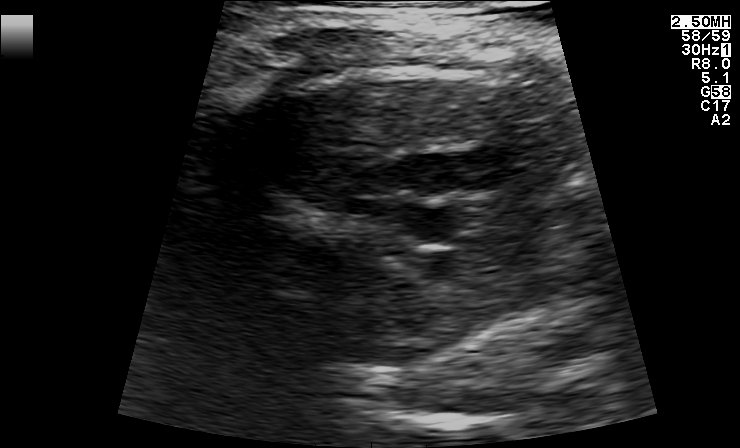
Which standard ultrasound plane is shown: fetal abdomen, fetal brain, fetal femur, fetal thorax, maternal cervix, or other? If it's fetal brain and one of the three standard brain planes (trans-thalamic, trans-cerebellum, trans-ventricular), name which.

Other